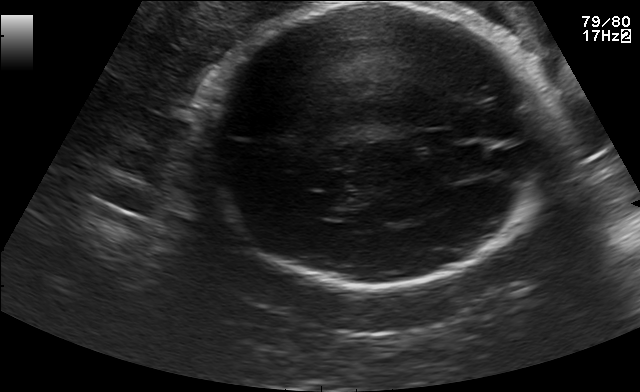
In this fetal brain, trans-thalamic plane, give the bounding box of the fetal head.

[198,3,547,288]